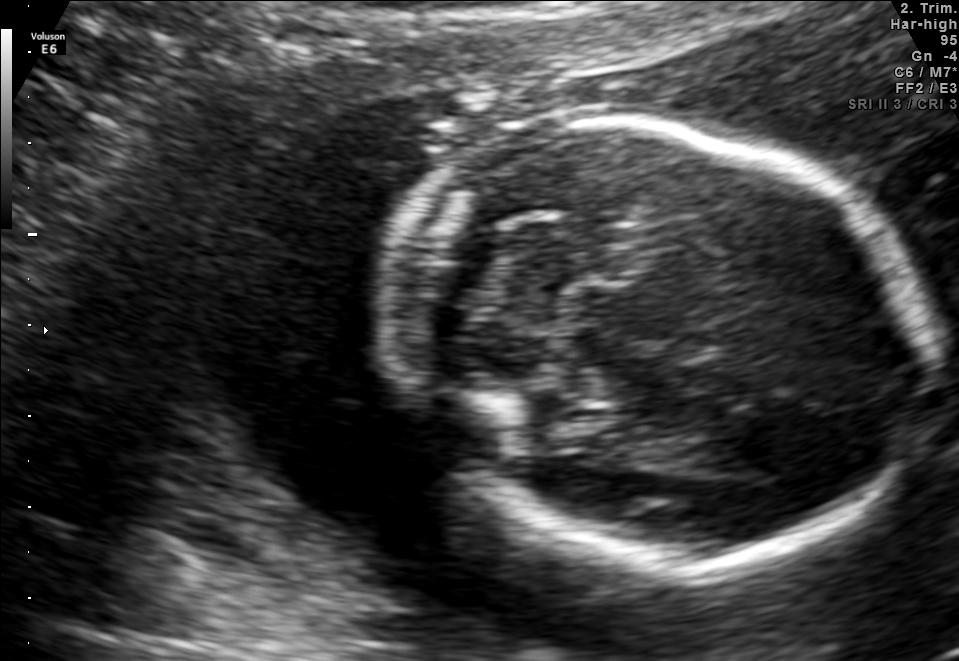
Fetal brain, trans-cerebellum plane. Locate the fetal head.

Head: [387,124,928,559]